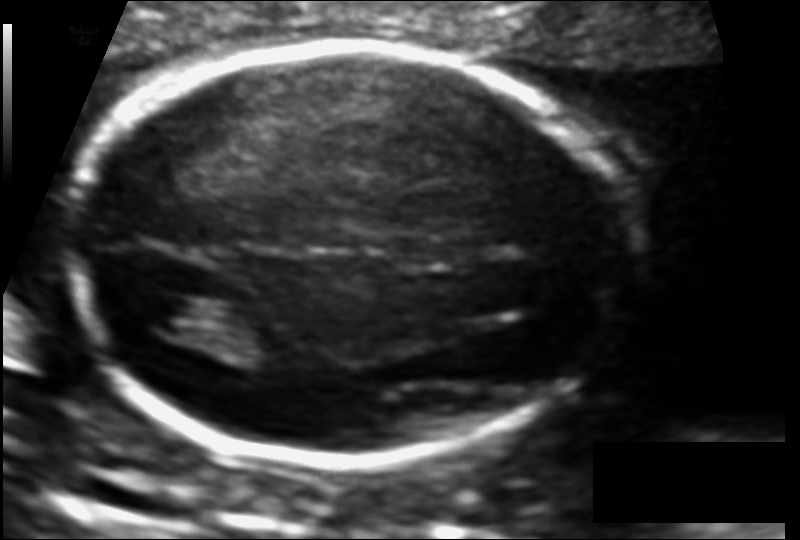
Fetal head ultrasound. Image width: 88.9 mm. Give [x1,y1,x2,y2] bounding boxes for each visible structure among: fetal head, CSP, LV.

Head: [73,47,611,466]
CSP: [391,236,464,269]
Lateral ventricle: [128,282,214,346]